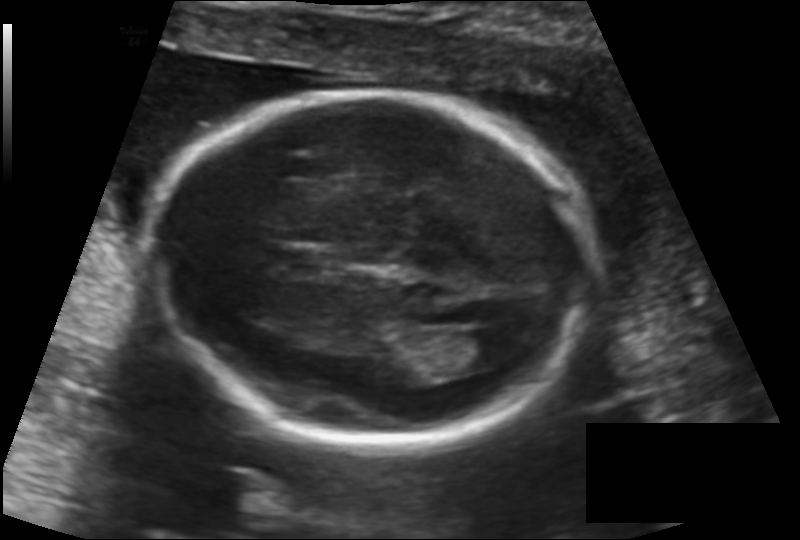
From this fetal ultrasound, estimate the head circumference (image width 109.6 mm).

Head circumference: 175.1 mm.